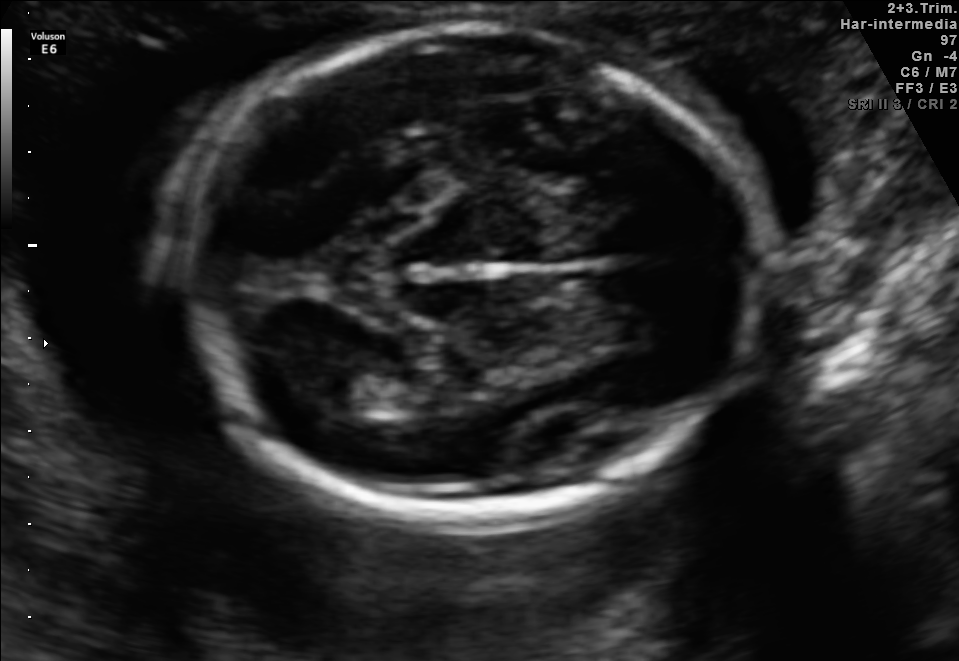
Fetal brain, trans-thalamic plane. Locate the lateral ventricle.

Lateral ventricle: [318,367,414,419]